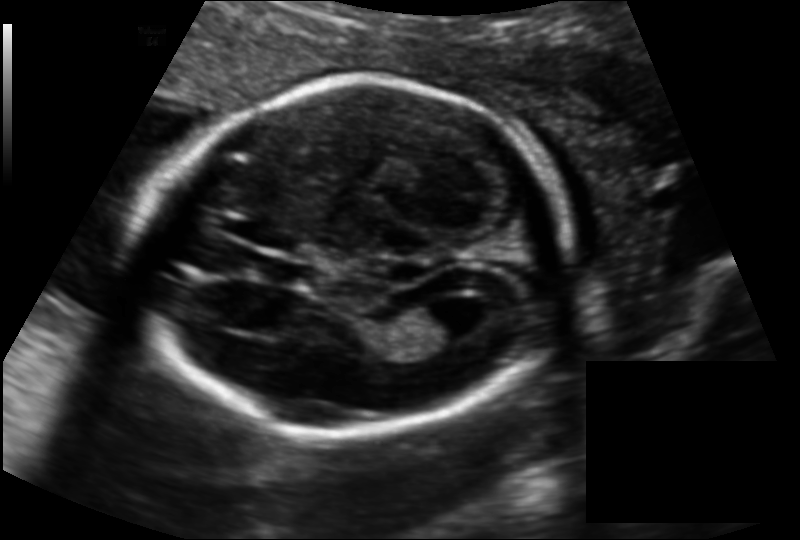
Estimate the fetal head circumference from this 2D ultrasound.

Head circumference: 172.9 mm (image width 107.9 mm).